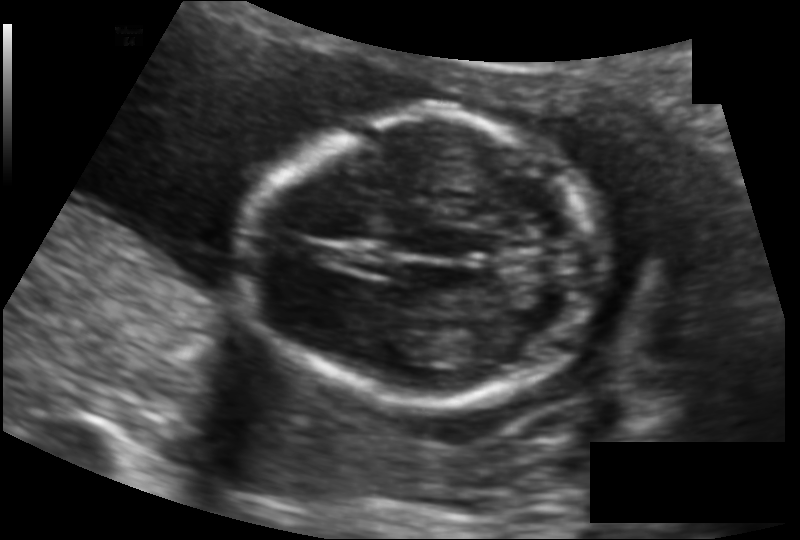
Estimate the fetal head circumference from this 2D ultrasound. Image width: 97.8 mm.

Head circumference: 129.3 mm.